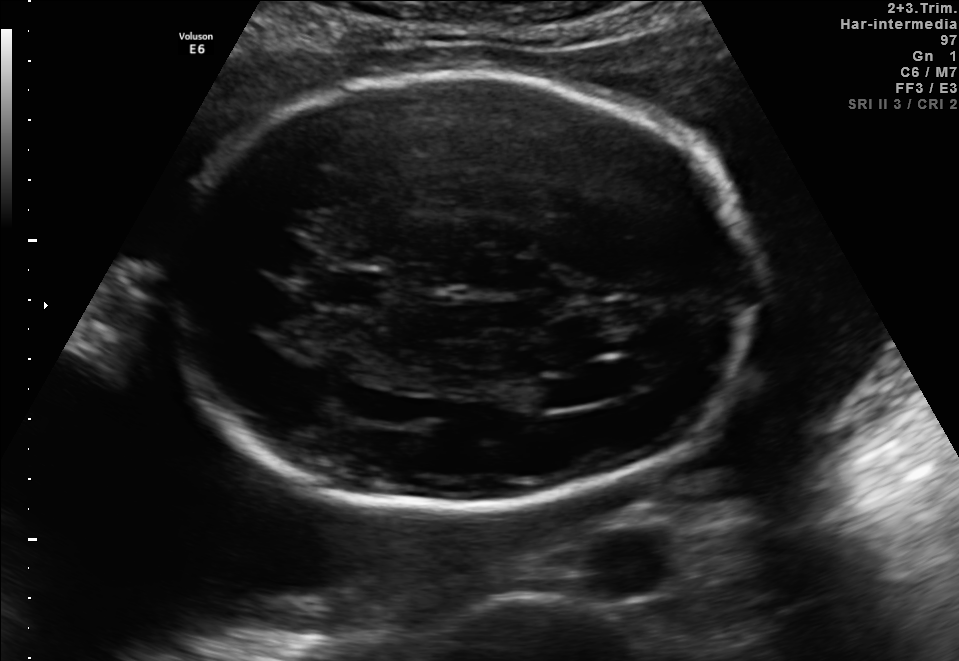
Fetal brain, trans-ventricular plane. Locate the lateral ventricle.

Lateral ventricle: [531,375,590,413]